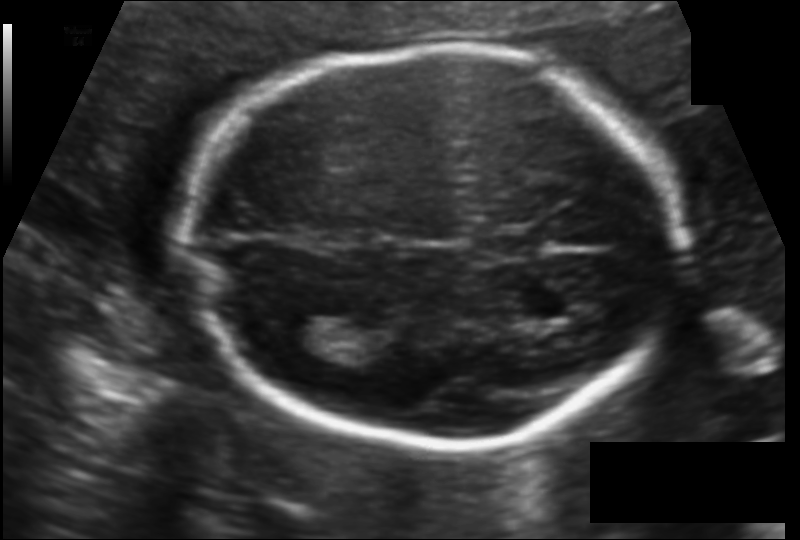
Fetal head ultrasound. Image width: 99.4 mm. Where is the cavum septum pellucidum?

CSP bounding box: [478,226,544,262]